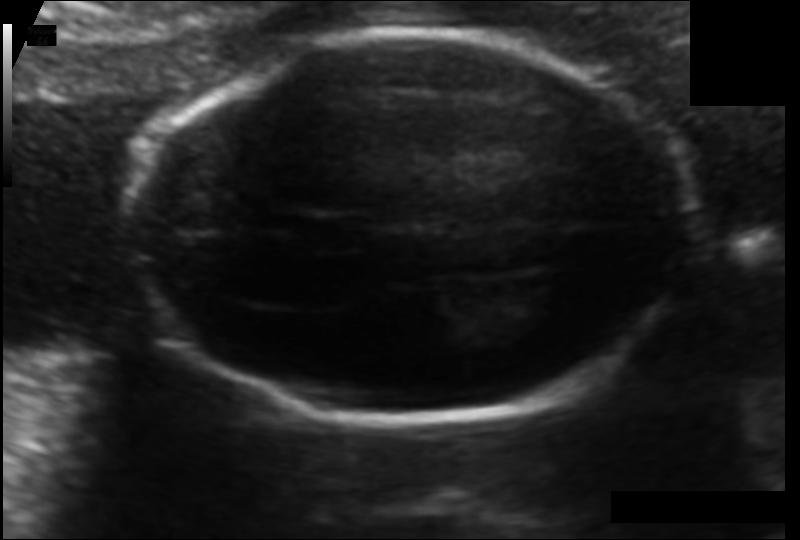
Estimate the fetal head circumference from this 2D ultrasound. Image width: 82.3 mm.

Head circumference: 159.5 mm.